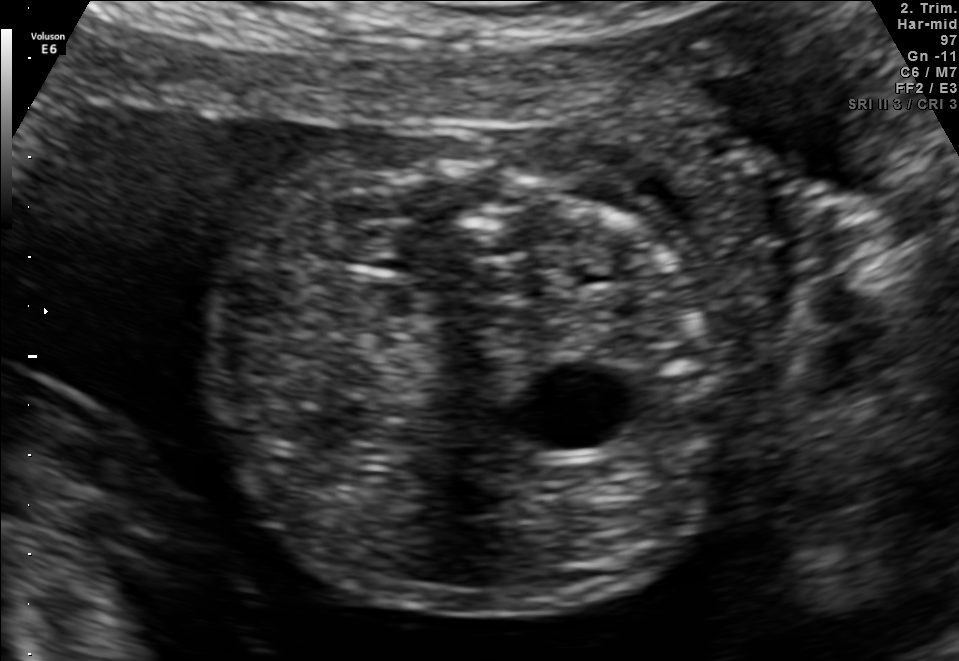
This is a 2D ultrasound frame. Does it show fetal abdomen, fetal brain, fetal femur, fetal thorax, maternal cervix, or other? If it's fetal brain and one of the three standard brain planes (trans-thalamic, trans-cerebellum, trans-ventricular), name which.

Other